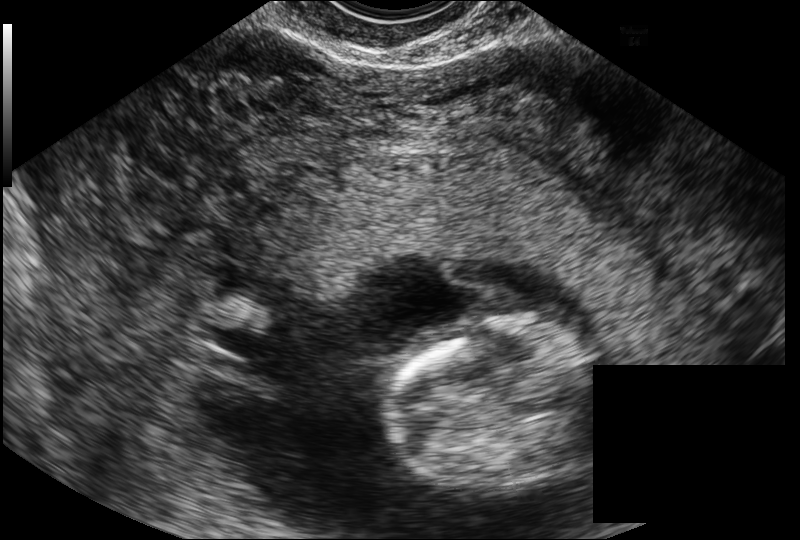
In this fetal head ultrasound, give bounding boxes for the head outline, cavum septum pellucidum (CSP), and lateral ventricle (LV), where visible. Image width: 90.9 mm.

Head: [384,319,593,489]